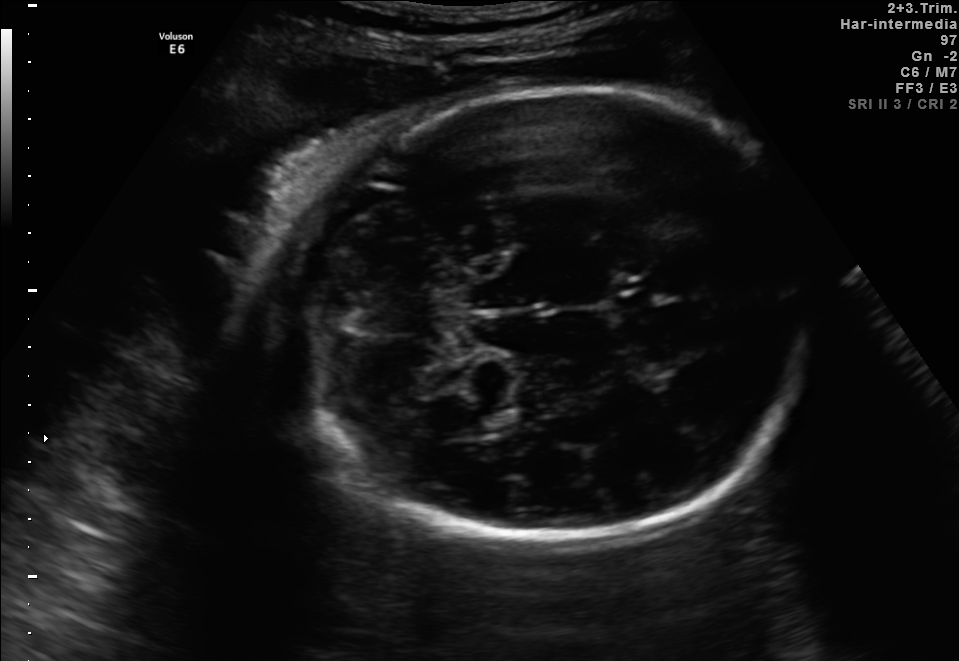
Fetal brain, trans-thalamic plane. Where is the lateral ventricle?

Lateral ventricle bounding box: [461,405,521,442]